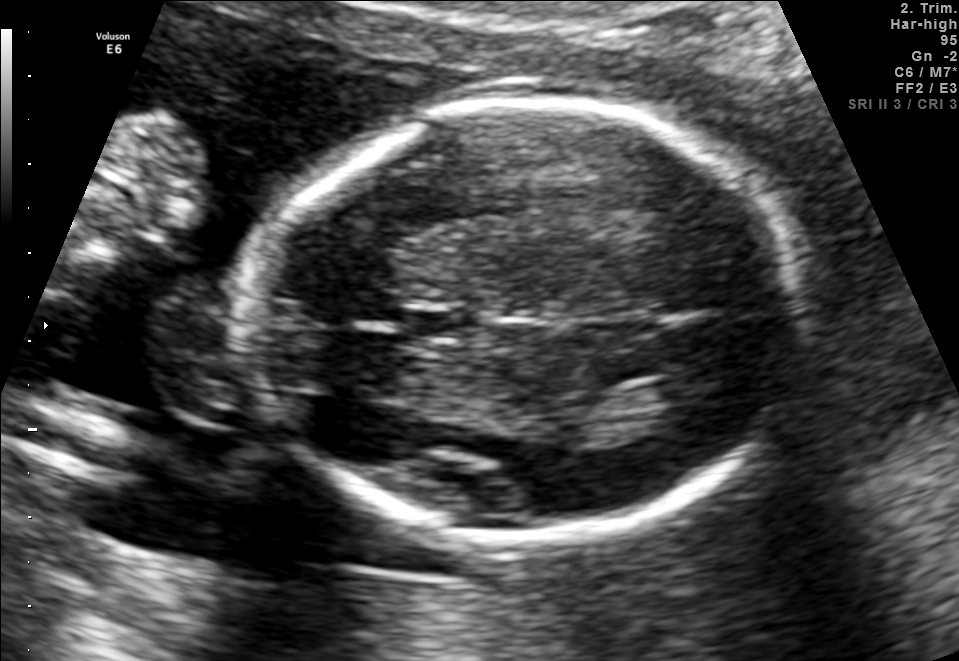
In this fetal brain, trans-thalamic plane, give the bounding box of the cavum septum pellucidum.

[406,312,474,339]